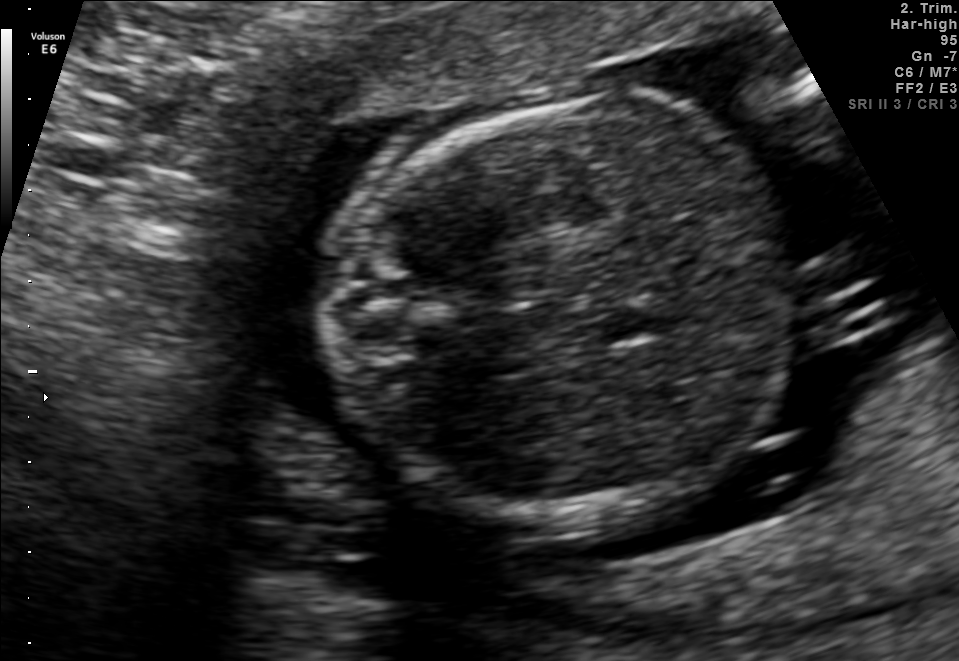
Which standard ultrasound plane is shown: fetal abdomen, fetal brain, fetal femur, fetal thorax, maternal cervix, or other? If it's fetal brain and one of the three standard brain planes (trans-thalamic, trans-cerebellum, trans-ventricular), name which.

Fetal abdomen